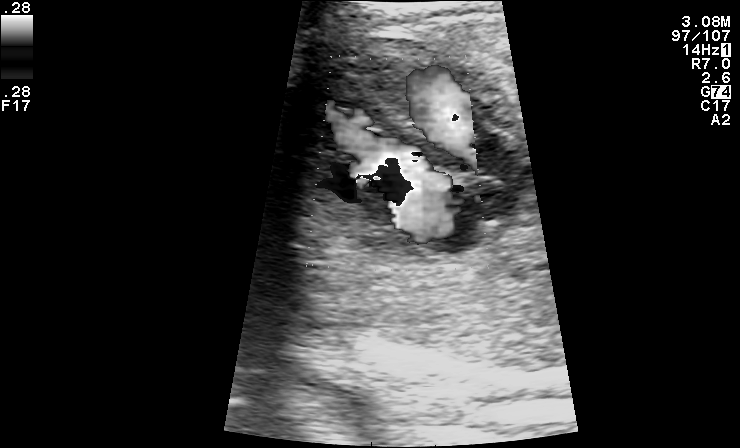
Identify the standard plane in this ultrasound image: fetal abdomen, fetal brain, fetal femur, fetal thorax, maternal cervix, or other. If it's fetal brain and one of the three standard brain planes (trans-thalamic, trans-cerebellum, trans-ventricular), name which.

Other